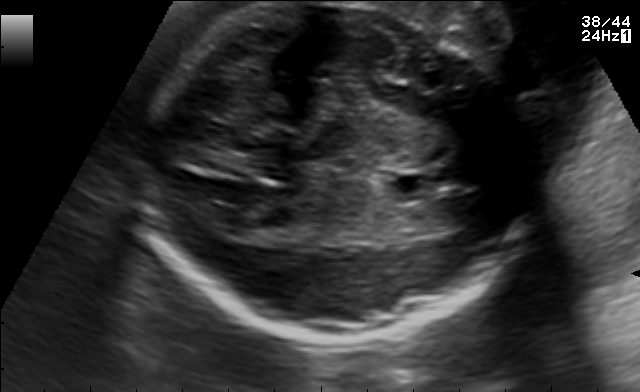
Fetal brain, trans-ventricular plane. Locate the fetal head.

Head: [133,7,544,346]